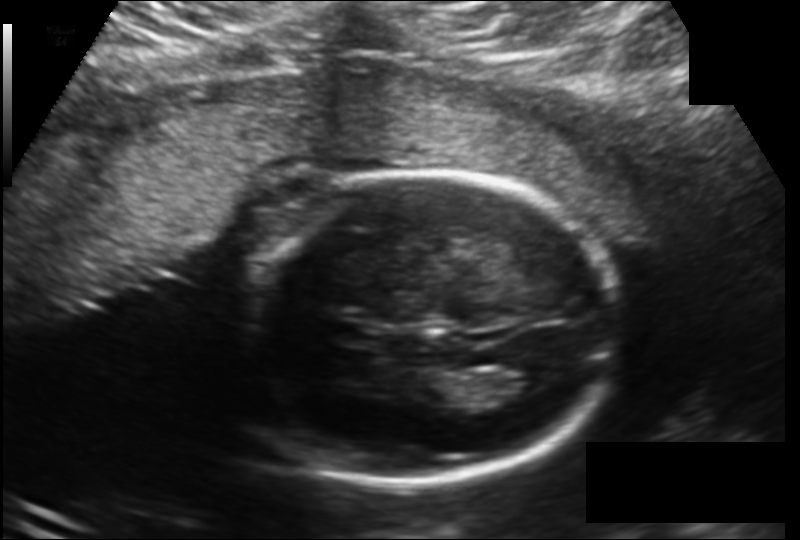
Fetal head ultrasound. Image width: 132.4 mm. Locate the lateral ventricle.

Lateral ventricle: [489,362,557,402]